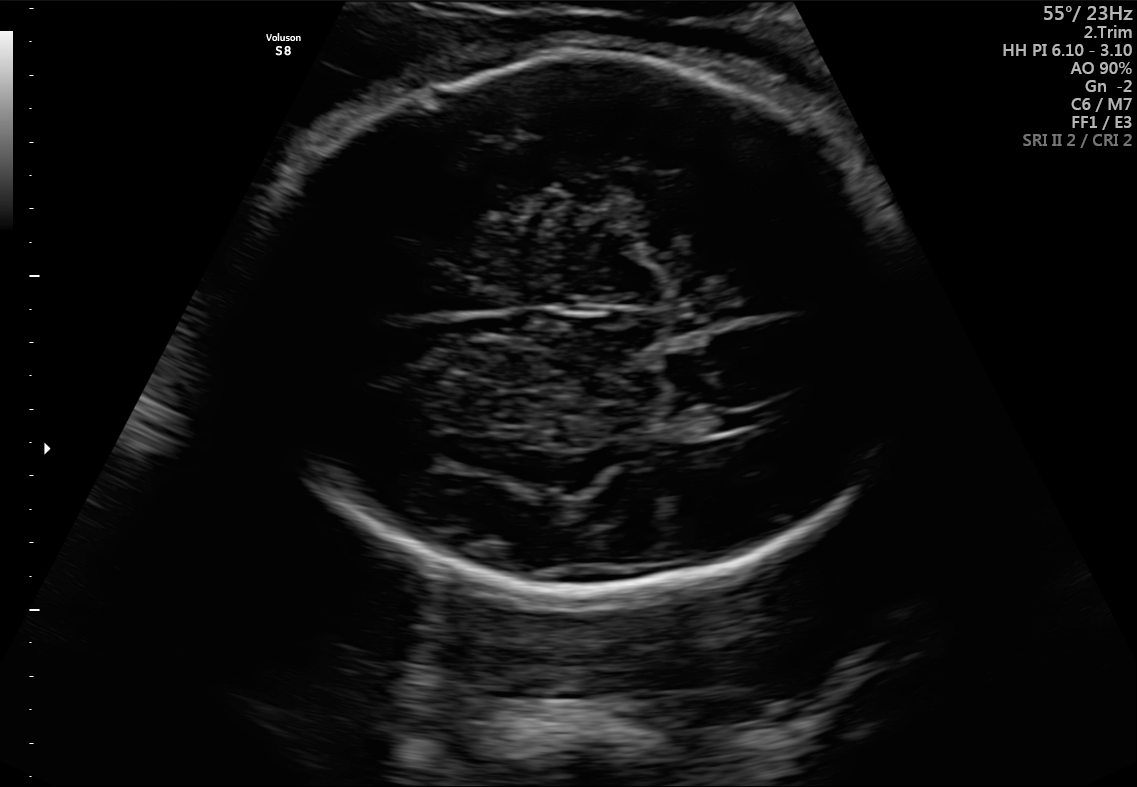
Identify the standard plane in this ultrasound image: fetal abdomen, fetal brain, fetal femur, fetal thorax, maternal cervix, or other. If it's fetal brain and one of the three standard brain planes (trans-thalamic, trans-cerebellum, trans-ventricular), name which.

Fetal brain (trans-ventricular plane)